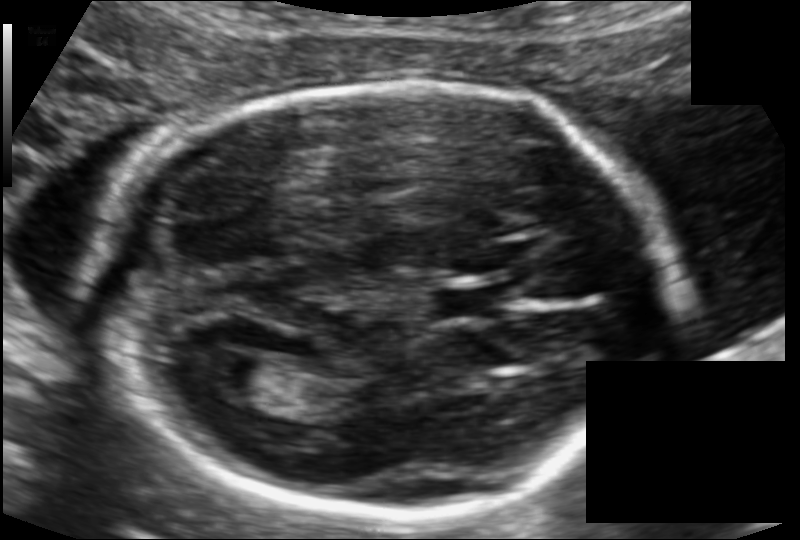
In this fetal head ultrasound, give the bounding box of the lateral ventricle. Image width: 87.3 mm.

[190,345,282,405]